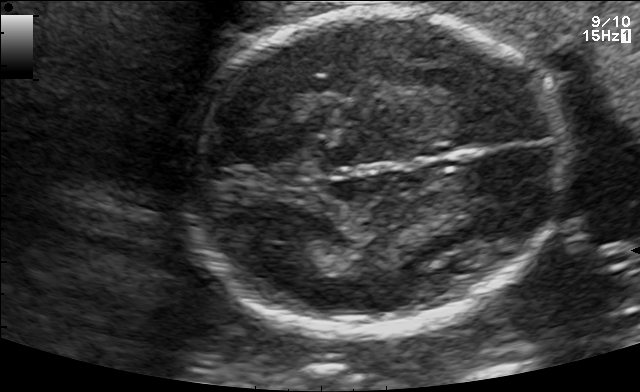
Fetal brain, trans-thalamic plane. Locate the fetal head.

Head: [181,10,570,330]